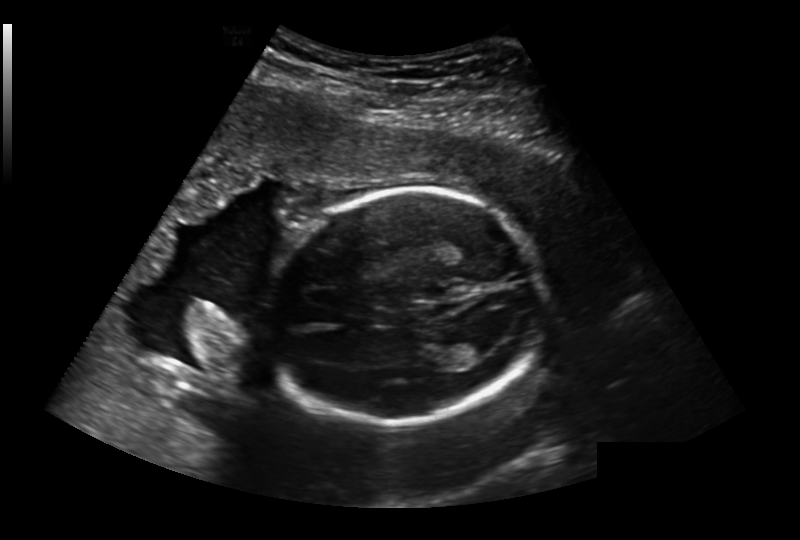
Estimate the fetal head circumference from this 2D ultrasound. Image width: 188.7 mm.

Head circumference: 193.1 mm.